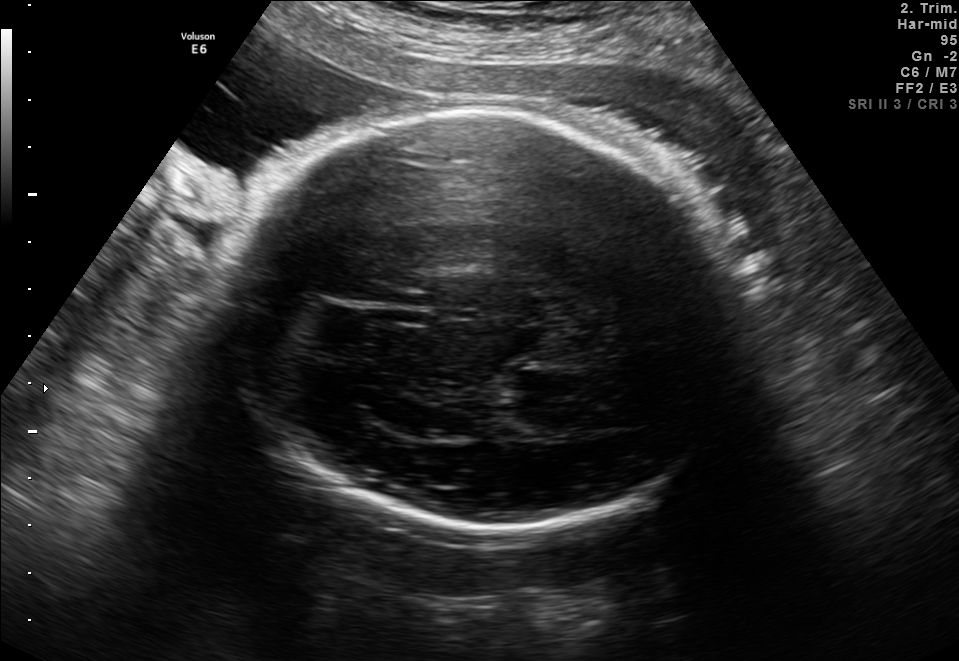
In this fetal brain, trans-thalamic plane, give bounding boxes for the head outline, cavum septum pellucidum (CSP), and lateral ventricle (LV), where visible.

Head: [233,112,738,535]
Lateral ventricle: [506,391,595,434]